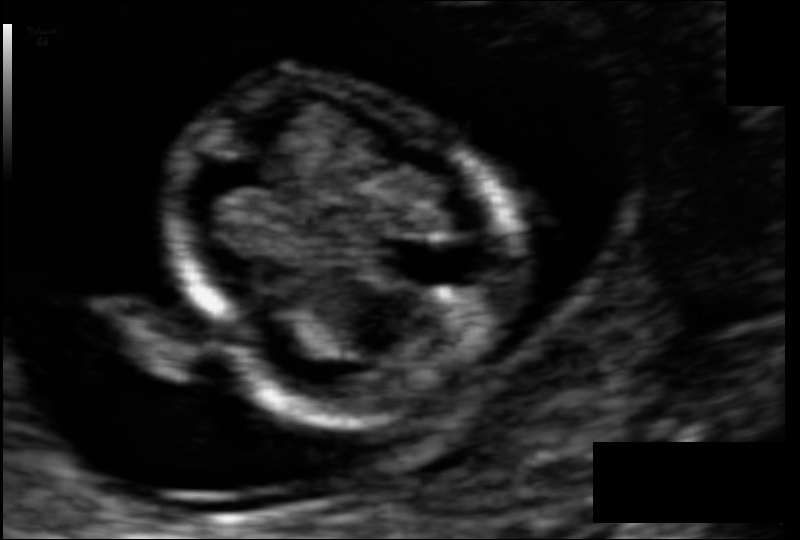
Measure the fetal head circumference shown in this ultrasound image. Image width: 47.3 mm.

Head circumference: 67.2 mm.